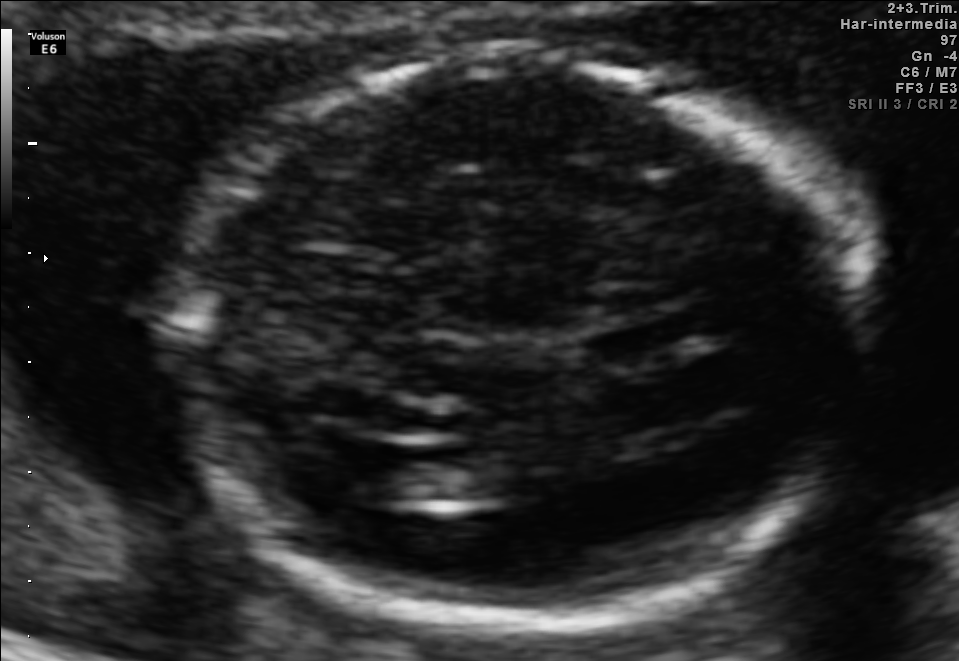
Fetal brain, trans-ventricular plane. Locate the fetal head.

Head: [152,35,897,632]